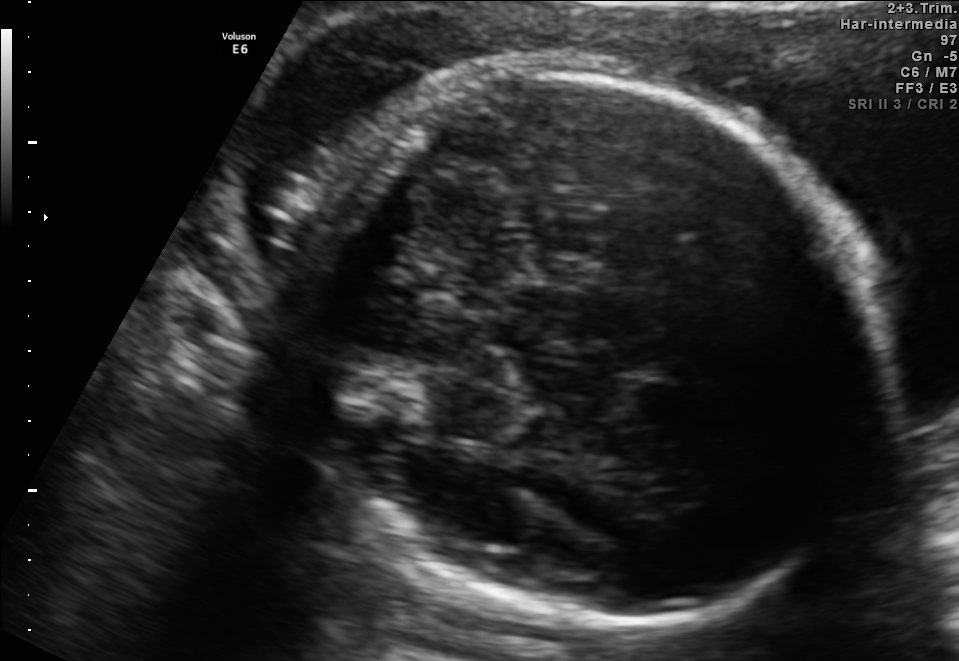
Fetal brain, trans-thalamic plane. Locate the fetal head.

Head: [293,62,882,627]